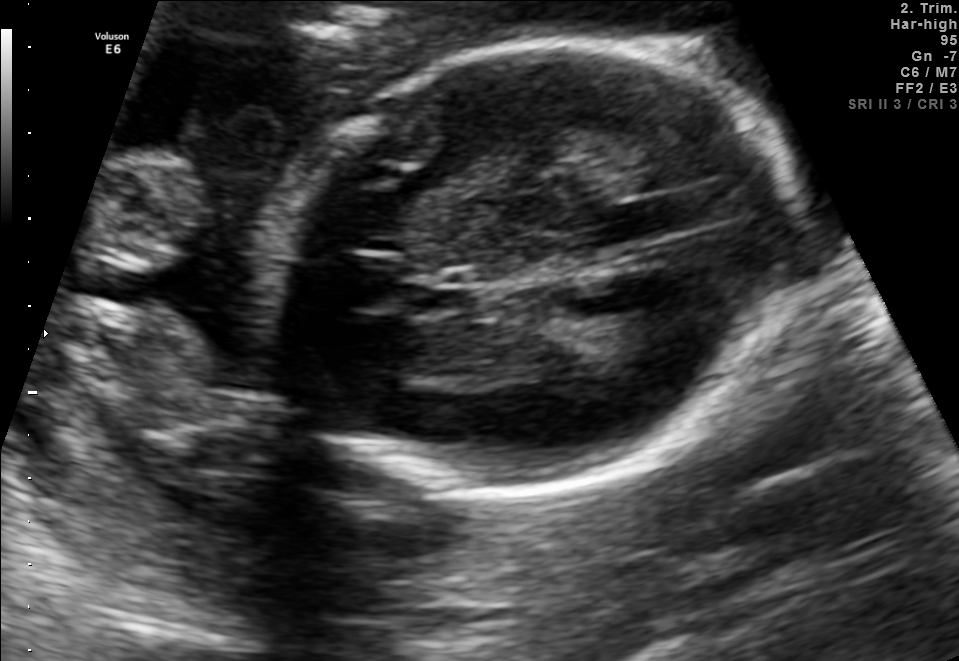
Fetal brain, trans-thalamic plane. Where is the cavum septum pellucidum?

CSP bounding box: [403,273,472,317]